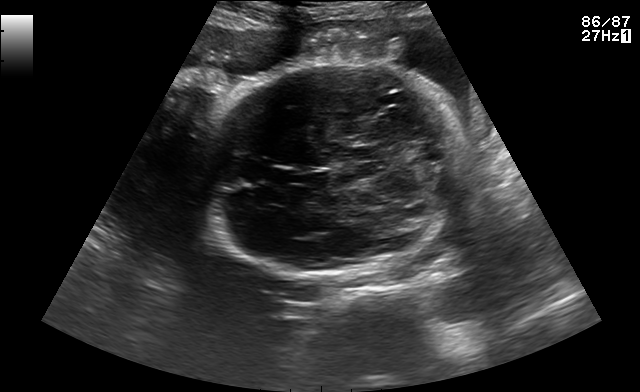
In this fetal brain, trans-thalamic plane, give the bounding box of the fetal head.

[198,65,470,278]